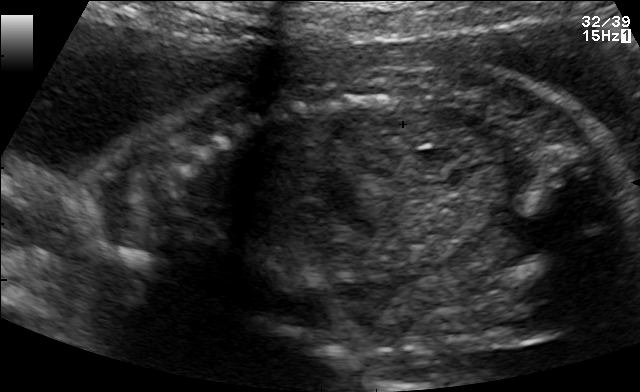
Classify this ultrasound image as one of these — fetal abdomen, fetal brain, fetal femur, fetal thorax, maternal cervix, or other. If it's fetal brain and one of the three standard brain planes (trans-thalamic, trans-cerebellum, trans-ventricular), name which.

Other